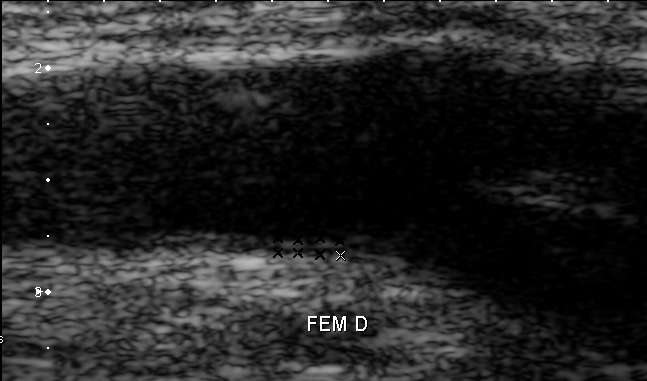
Identify the standard plane in this ultrasound image: fetal abdomen, fetal brain, fetal femur, fetal thorax, maternal cervix, or other. If it's fetal brain and one of the three standard brain planes (trans-thalamic, trans-cerebellum, trans-ventricular), name which.

Other